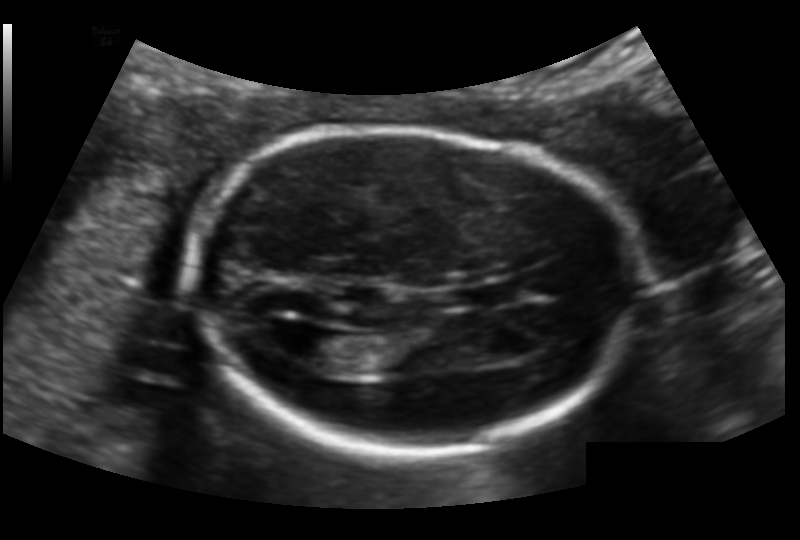
What is the fetal head circumference? Image width is 105.5 mm.

167.1 mm